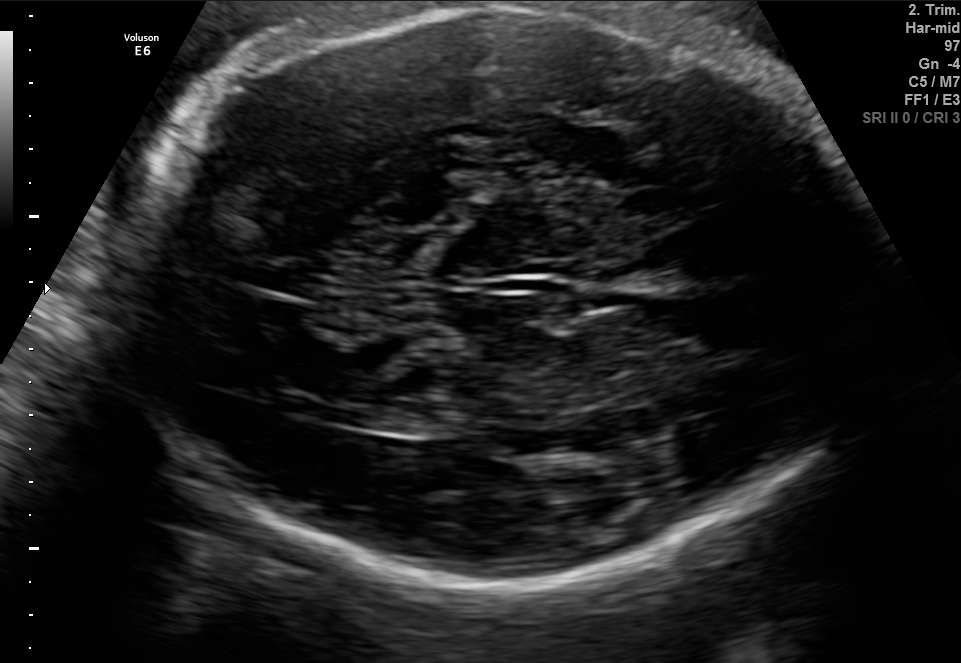
Fetal brain, trans-thalamic plane. Where is the fetal head?

Head bounding box: [112,8,867,589]